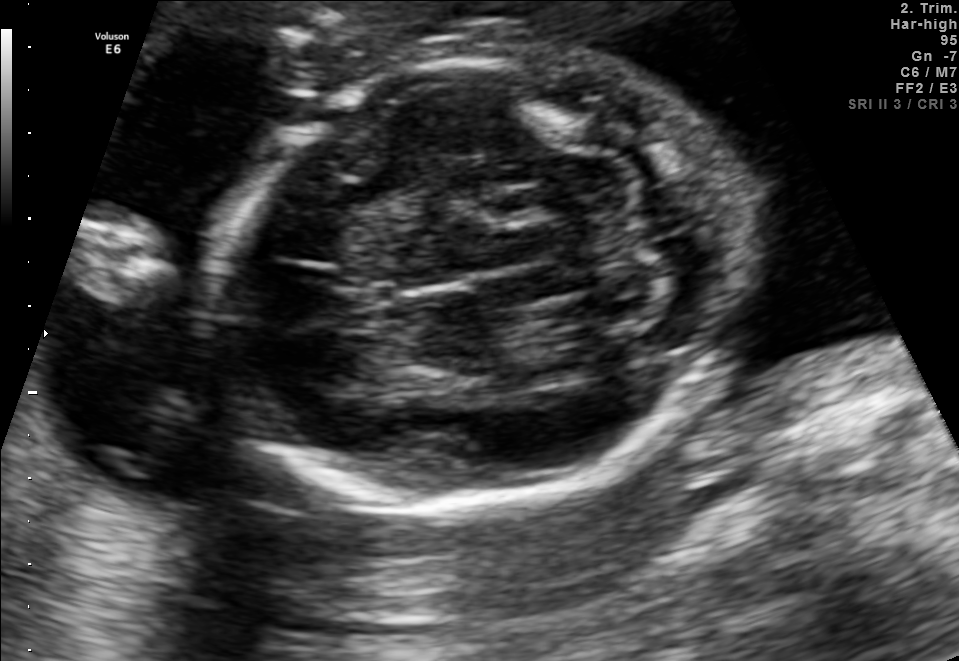
In this fetal brain, trans-cerebellum plane, give the bounding box of the fetal head.

[215,54,740,511]